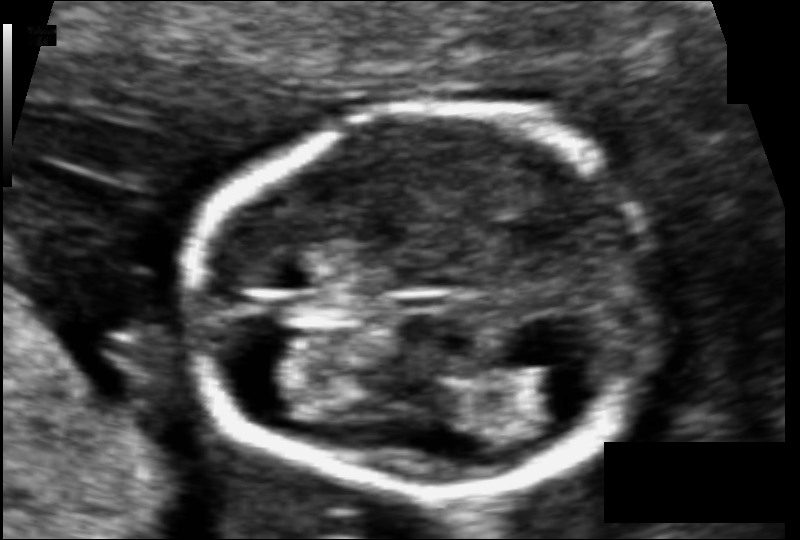
Fetal head ultrasound. Image width: 52.4 mm. Locate the fetal head.

Head: [189,109,657,493]